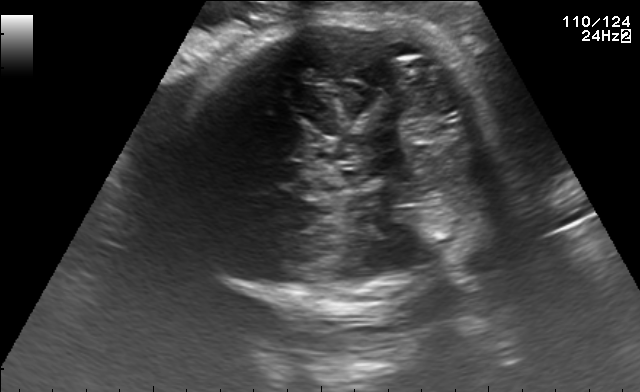
In this fetal brain, trans-thalamic plane, give bounding boxes for the head outline, cavum septum pellucidum (CSP), and lateral ventricle (LV), where visible.

Head: [172,17,495,305]